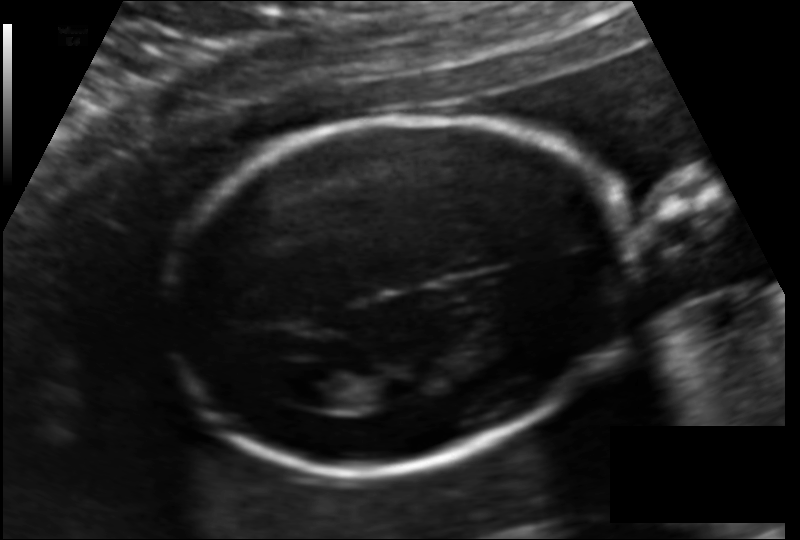
What is the fetal head circumference? Image width is 101.5 mm.

166.8 mm